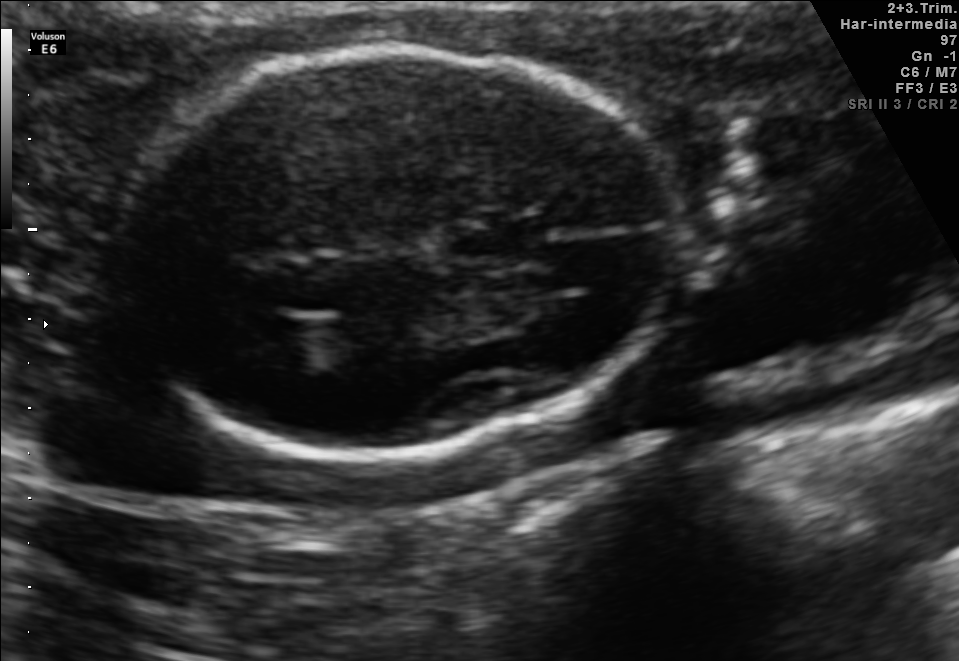
In this fetal brain, trans-thalamic plane, give bounding boxes for the head outline, cavum septum pellucidum (CSP), and lateral ventricle (LV), where visible.

Head: [116,48,673,453]
CSP: [448,217,544,267]
Lateral ventricle: [228,304,330,369]